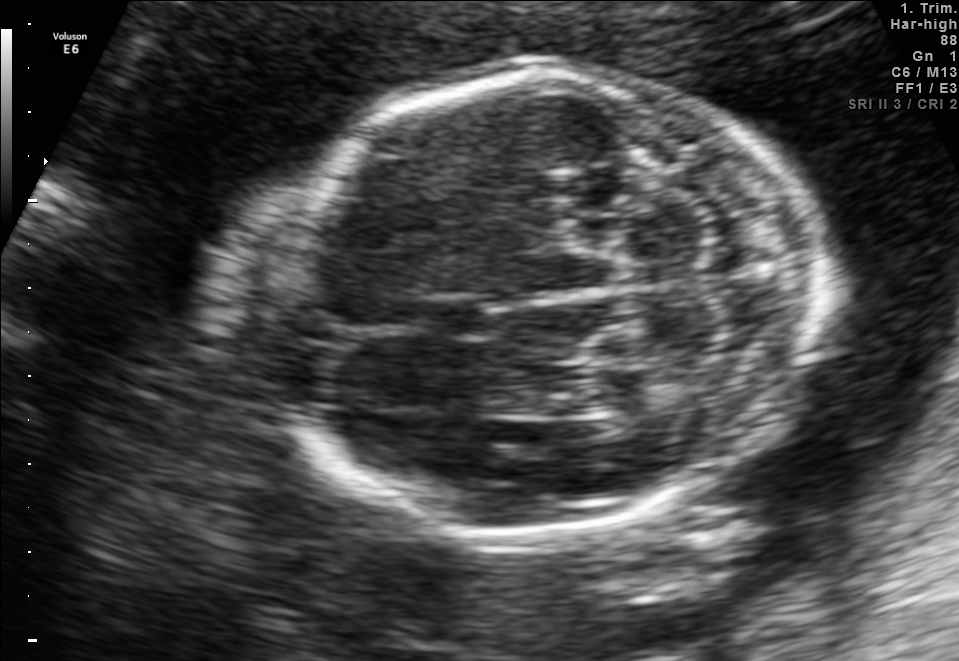
Fetal brain, trans-cerebellum plane. Where is the fetal head?

Head bounding box: [243,71,818,530]